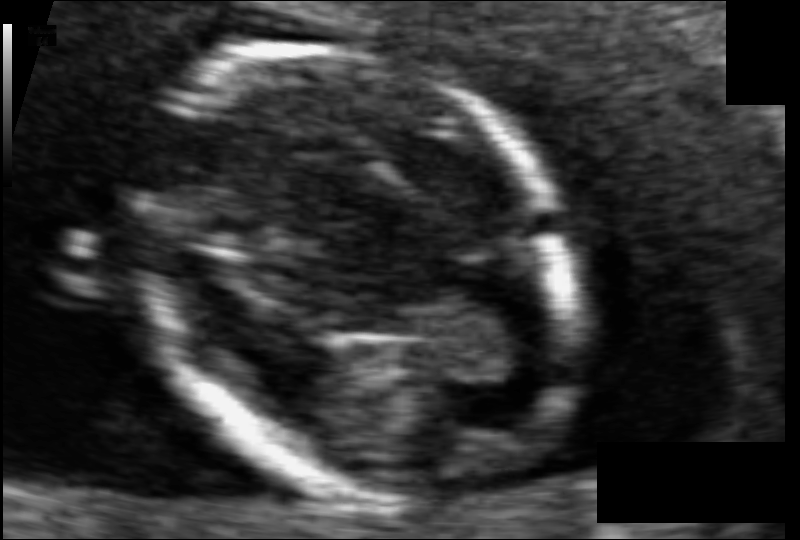
Estimate the fetal head circumference from this 2D ultrasound. Image width: 48.9 mm.

Head circumference: 88.2 mm.